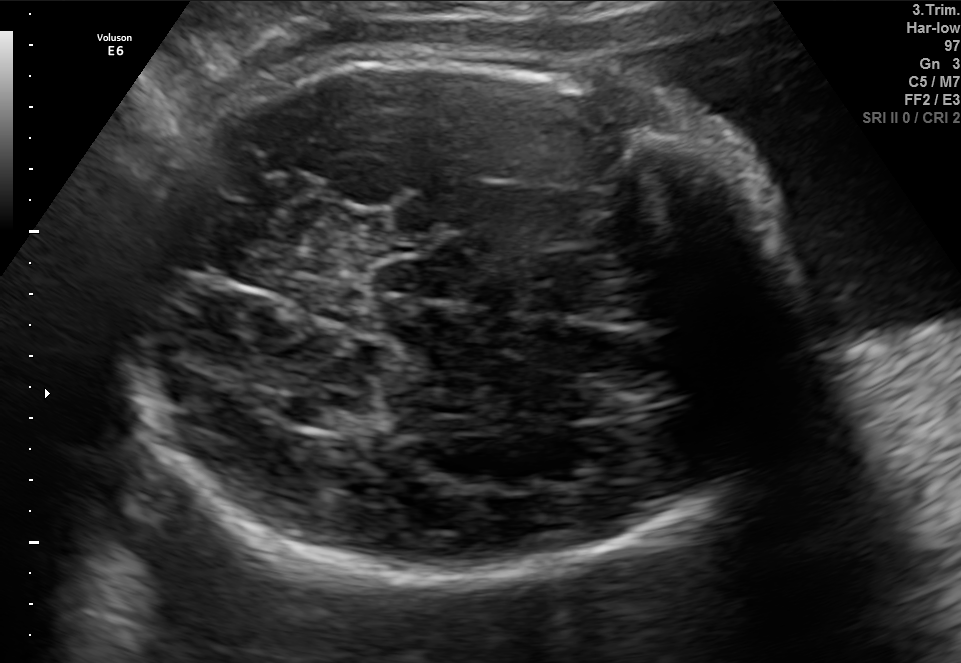
This is a 2D ultrasound frame. Does it show fetal abdomen, fetal brain, fetal femur, fetal thorax, maternal cervix, or other? If it's fetal brain and one of the three standard brain planes (trans-thalamic, trans-cerebellum, trans-ventricular), name which.

Fetal brain (trans-thalamic plane)